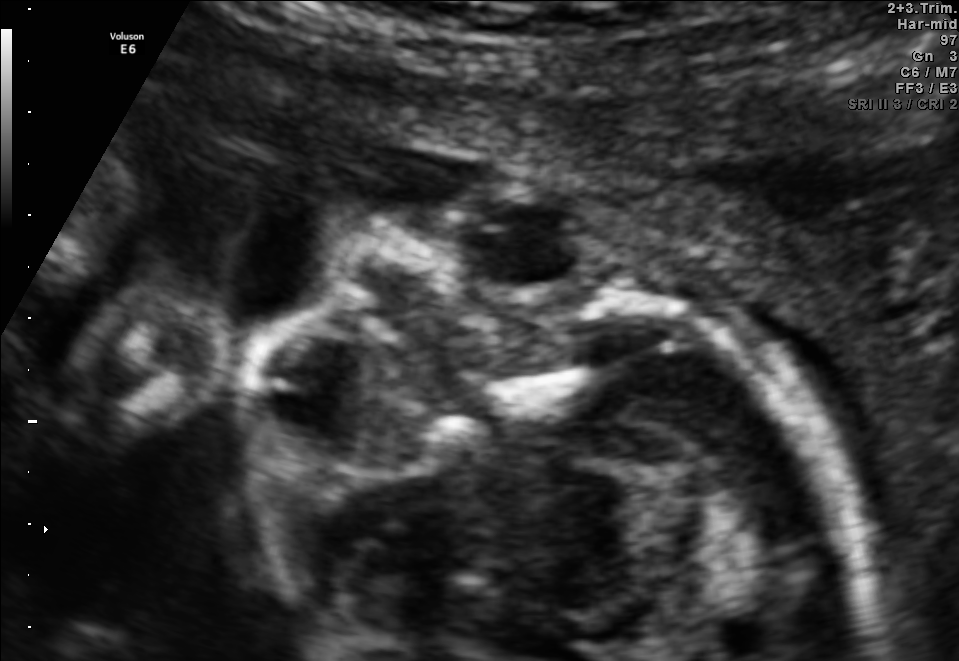
Classify this ultrasound image as one of these — fetal abdomen, fetal brain, fetal femur, fetal thorax, maternal cervix, or other. If it's fetal brain and one of the three standard brain planes (trans-thalamic, trans-cerebellum, trans-ventricular), name which.

Other